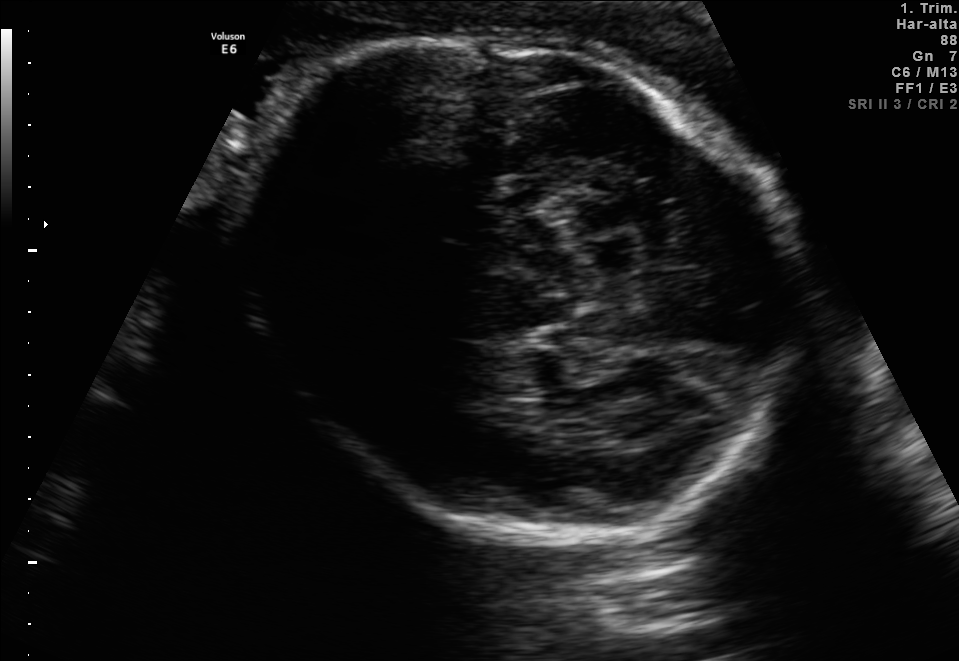
Fetal brain, trans-thalamic plane. Give [x1,y1,x2,y2] bounding boxes for each visible structure among: fetal head, CSP, LV.

Head: [240,30,795,529]